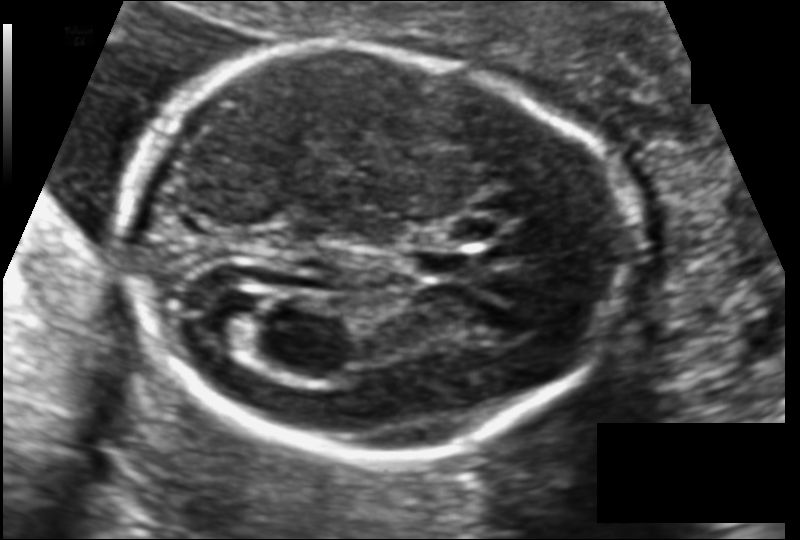
Fetal head ultrasound. Image width: 93.1 mm. Locate the cavum septum pellucidum.

CSP: [409,248,473,278]